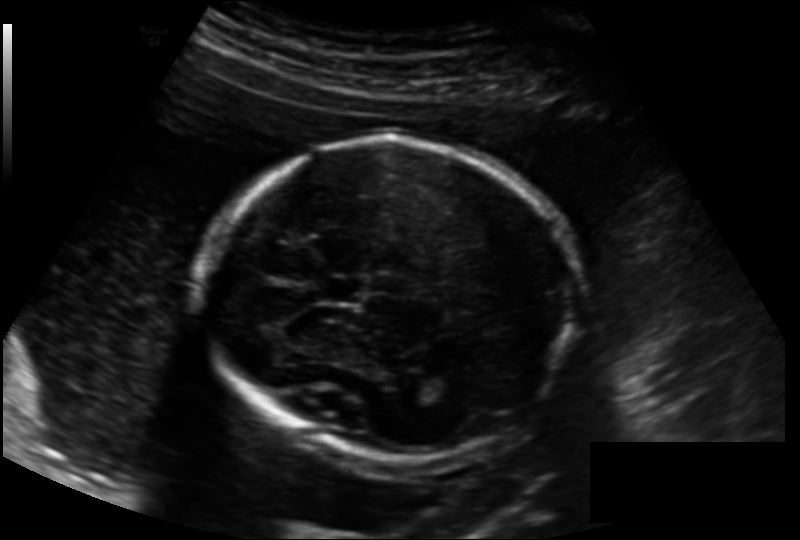
In this fetal head ultrasound, give the bounding box of the fetal head. Image width: 126.5 mm.

[198,141,574,459]